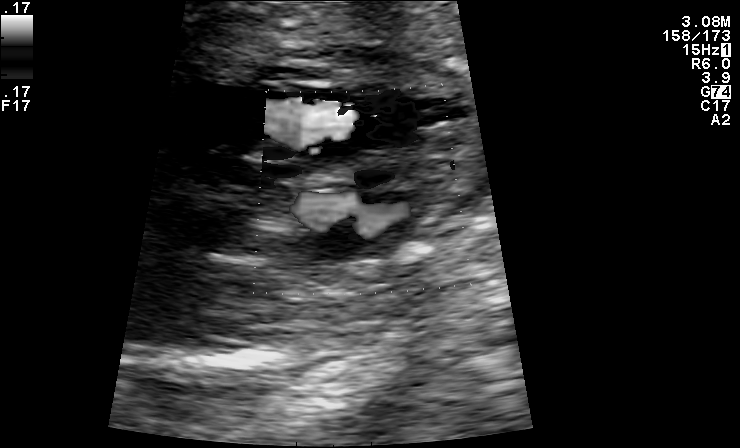
Which standard ultrasound plane is shown: fetal abdomen, fetal brain, fetal femur, fetal thorax, maternal cervix, or other? If it's fetal brain and one of the three standard brain planes (trans-thalamic, trans-cerebellum, trans-ventricular), name which.

Other